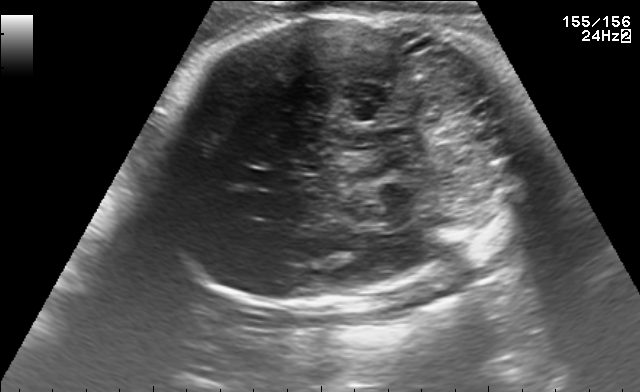
Fetal brain, trans-cerebellum plane. Locate the fetal head.

Head: [147,8,526,306]